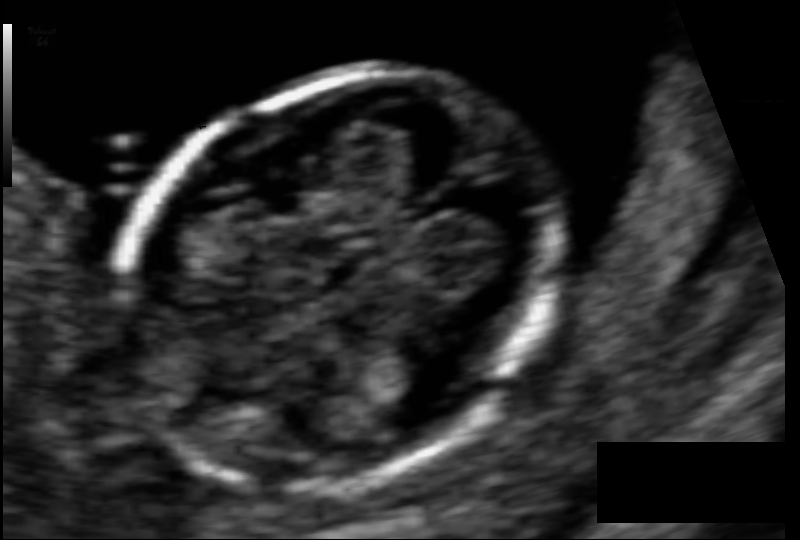
Estimate the fetal head circumference from this 2D ultrasound. Image width: 48.5 mm.

Head circumference: 85.0 mm.